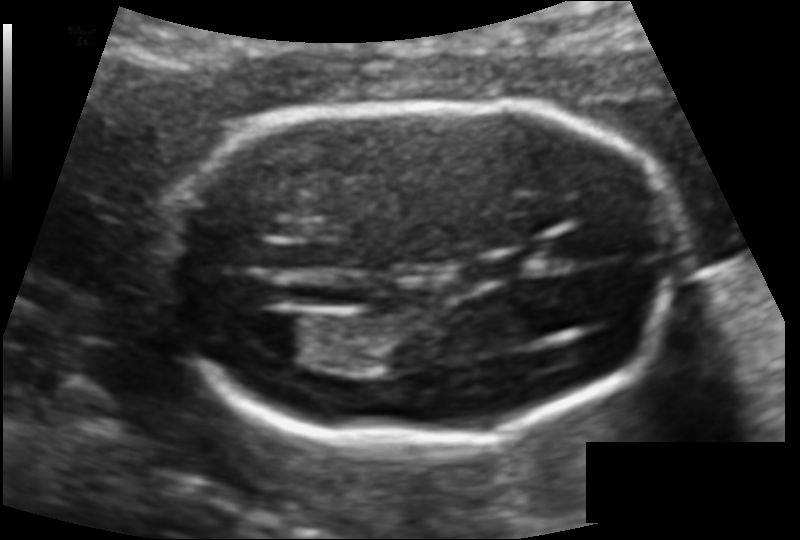
Fetal head ultrasound. Image width: 87.1 mm. Locate the fetal head.

Head: [154,104,681,438]